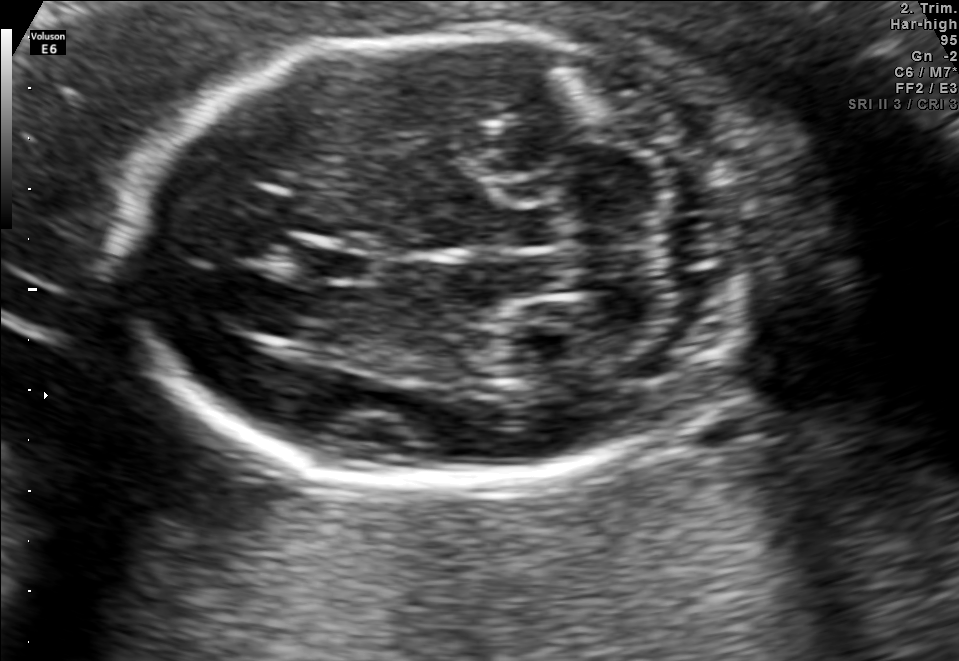
Fetal brain, trans-cerebellum plane. Locate the lateral ventricle.

Lateral ventricle: [486,316,586,374]